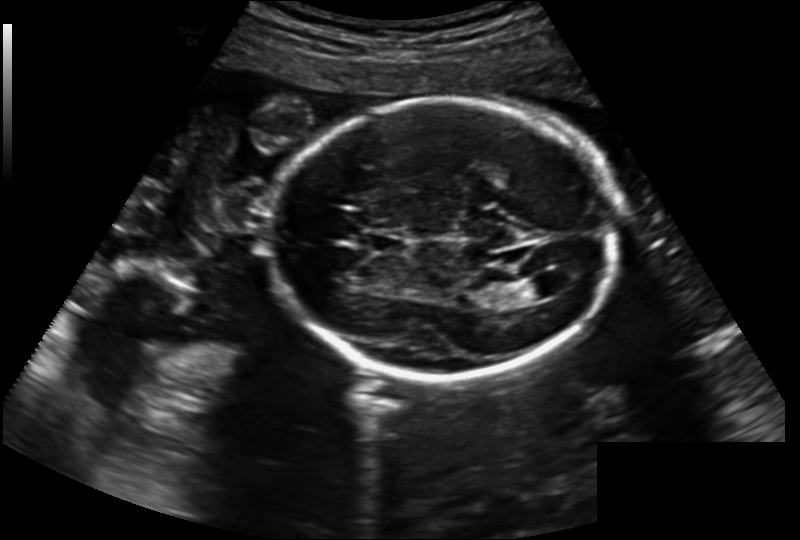
In this fetal head ultrasound, give the bounding box of the fetal head. Image width: 161.7 mm.

[267,100,618,378]